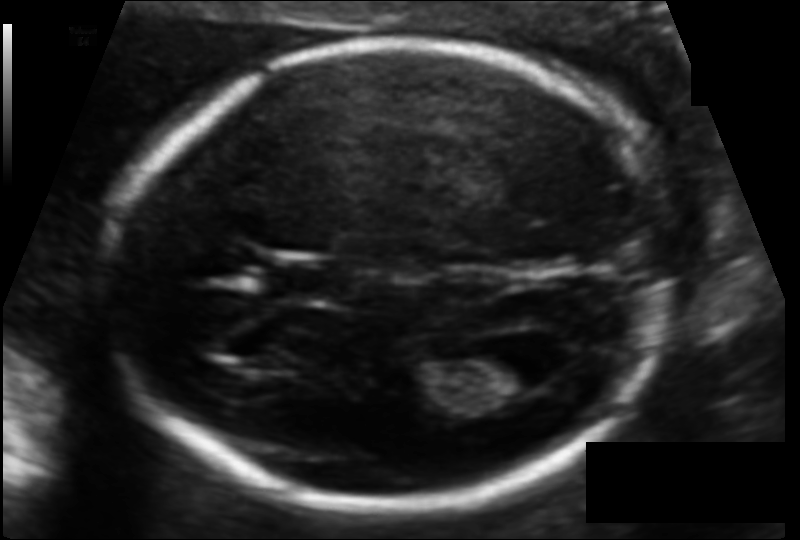
What is the fetal head circumference? Image width is 82.6 mm.

172.9 mm